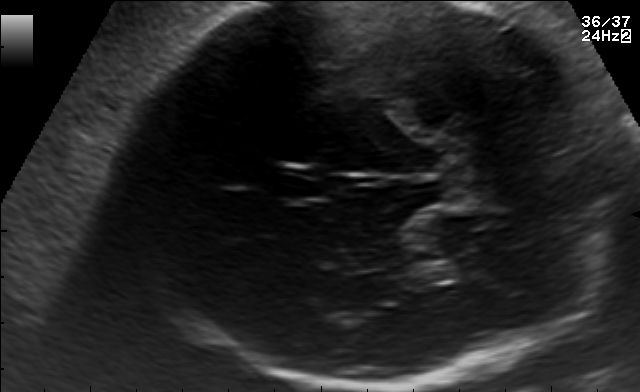
In this fetal brain, trans-thalamic plane, give bounding boxes for the head outline, cavum septum pellucidum (CSP), and lateral ventricle (LV), where visible.

Head: [115,2,624,390]
CSP: [273,168,329,198]